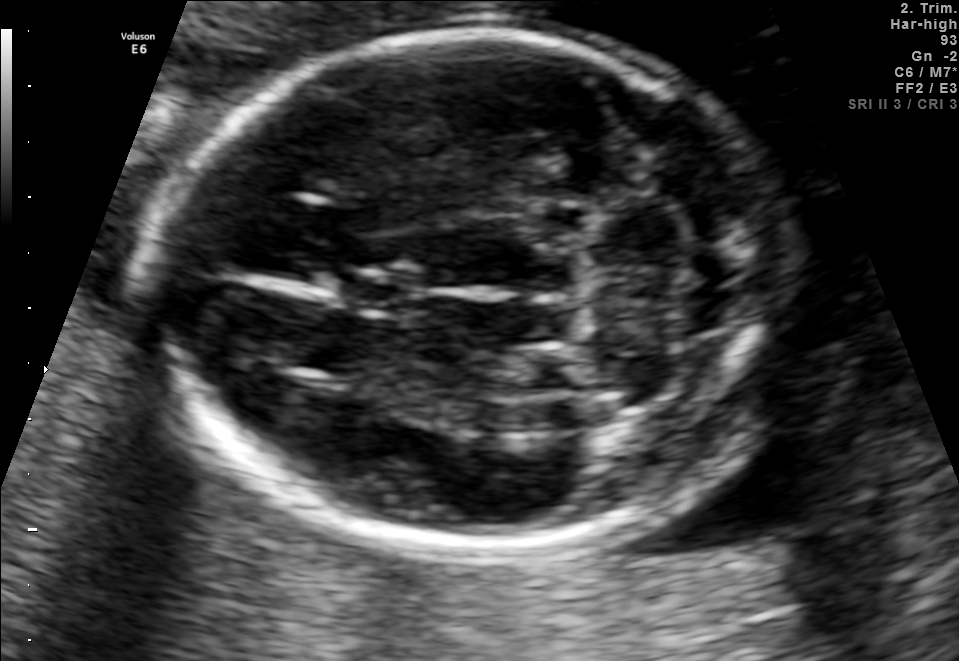
Fetal brain, trans-cerebellum plane. Locate the fetal head.

Head: [154,29,805,552]